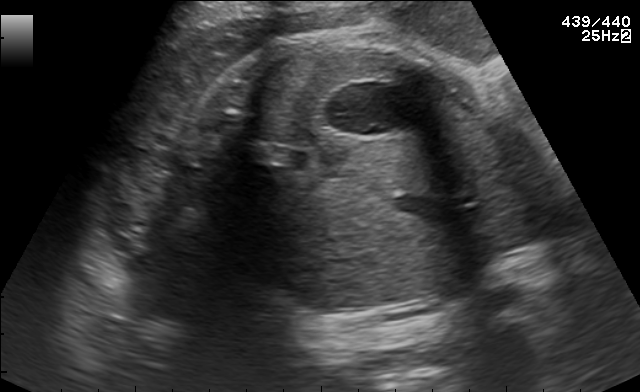
This is a 2D ultrasound frame. Does it show fetal abdomen, fetal brain, fetal femur, fetal thorax, maternal cervix, or other? If it's fetal brain and one of the three standard brain planes (trans-thalamic, trans-cerebellum, trans-ventricular), name which.

Fetal abdomen